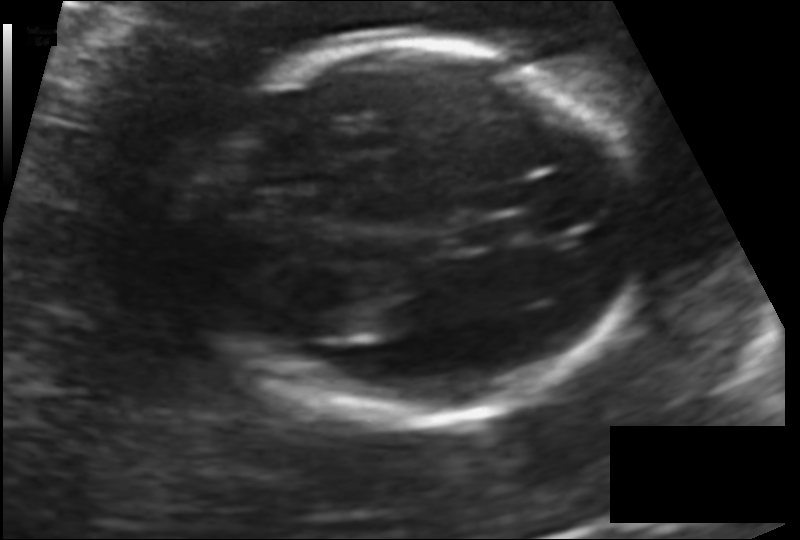
Fetal head ultrasound. Image width: 104.5 mm. Where is the cavum septum pellucidum?

CSP bounding box: [456,212,525,255]